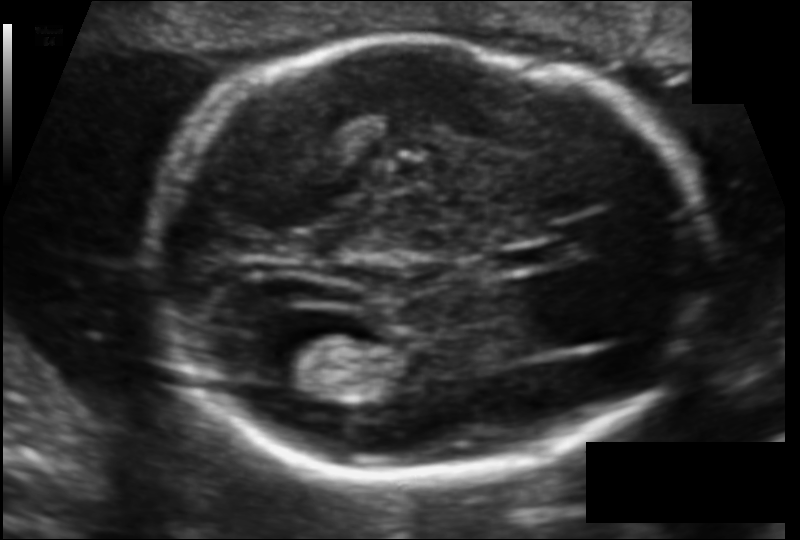
In this fetal head ultrasound, give bounding boxes for the head outline, cavum septum pellucidum (CSP), and lateral ventricle (LV), where visible. Image width: 84.9 mm.

Head: [155,38,703,475]
CSP: [496,233,569,277]
Lateral ventricle: [252,335,343,390]